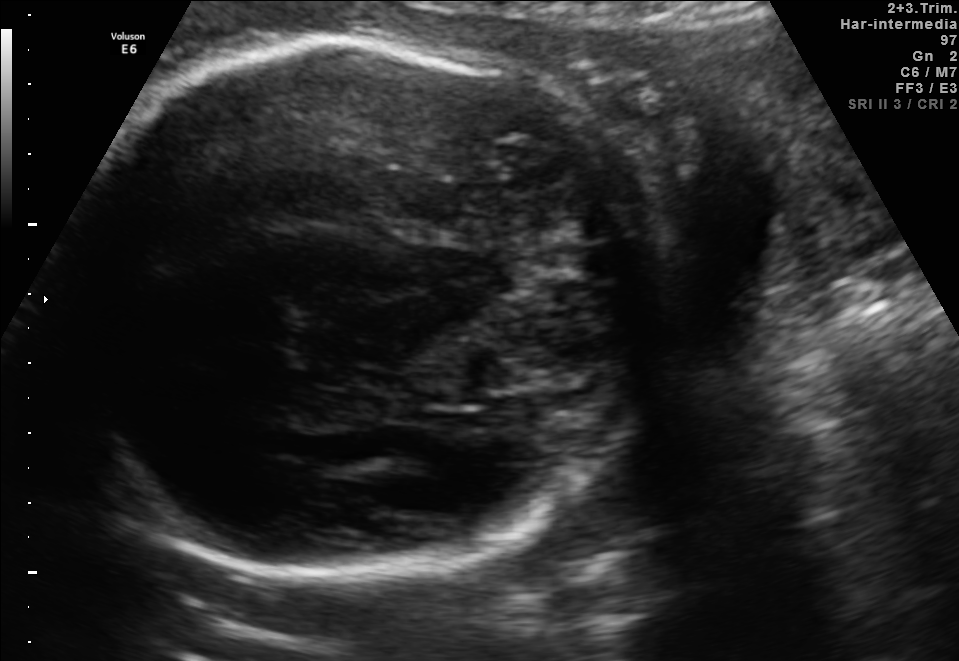
In this fetal brain, trans-thalamic plane, give bounding boxes for the head outline, cavum septum pellucidum (CSP), and lateral ventricle (LV), where visible.

Head: [61,35,672,574]